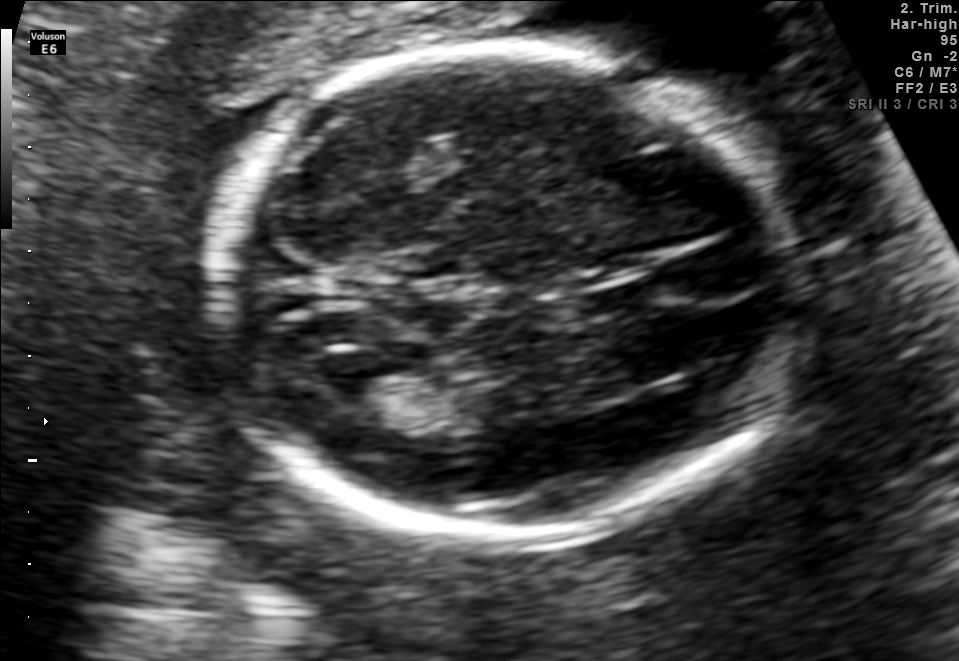
In this fetal brain, trans-ventricular plane, give the bounding box of the fetal head.

[192,37,825,550]